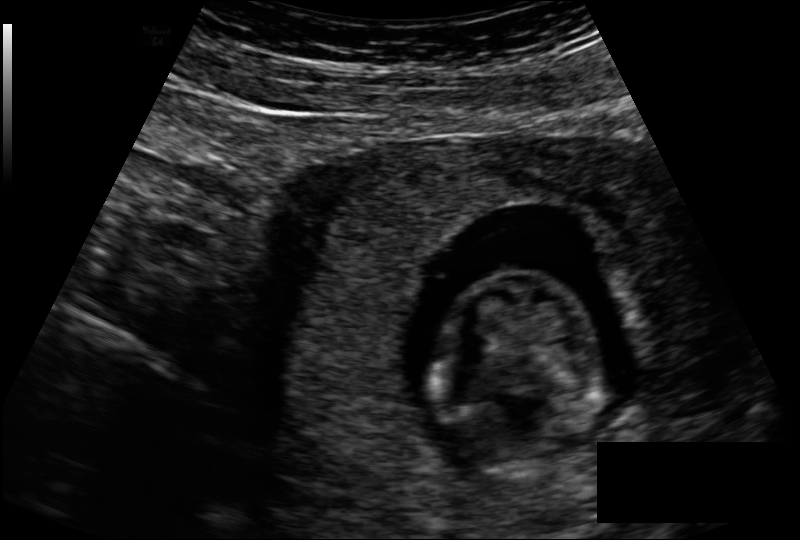
Fetal head ultrasound. Image width: 104.8 mm. Give [x1,y1,x2,y2] bounding boxes for each visible structure among: fetal head, CSP, LV.

Head: [436,272,599,474]